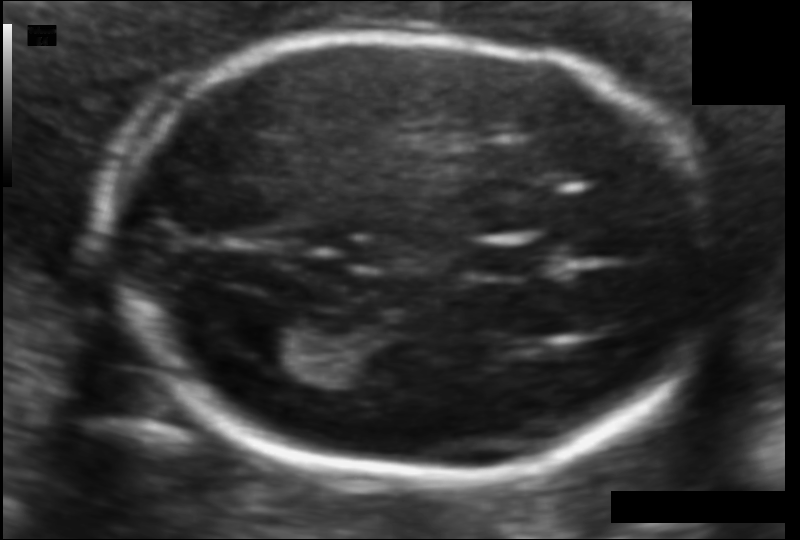
In this fetal head ultrasound, give the bounding box of the lateral ventricle. Image width: 75.5 mm.

[235,304,334,382]